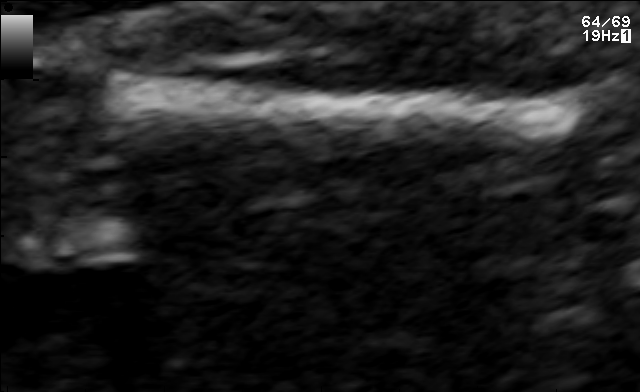
Classify this ultrasound image as one of these — fetal abdomen, fetal brain, fetal femur, fetal thorax, maternal cervix, or other. If it's fetal brain and one of the three standard brain planes (trans-thalamic, trans-cerebellum, trans-ventricular), name which.

Fetal femur